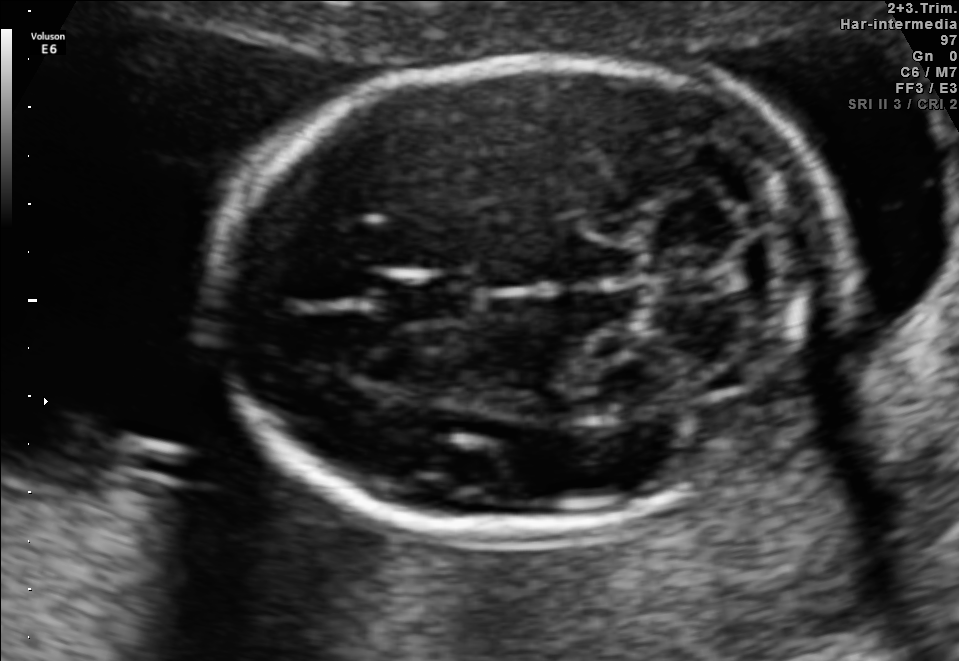
Fetal brain, trans-cerebellum plane. Locate the fetal head and, if visible, the cavum septum pellucidum (CSP) and lateral ventricle (LV). Give bounding boxes as [x1,y1,x2,y2].

Head: [204,57,845,526]
CSP: [377,269,483,327]